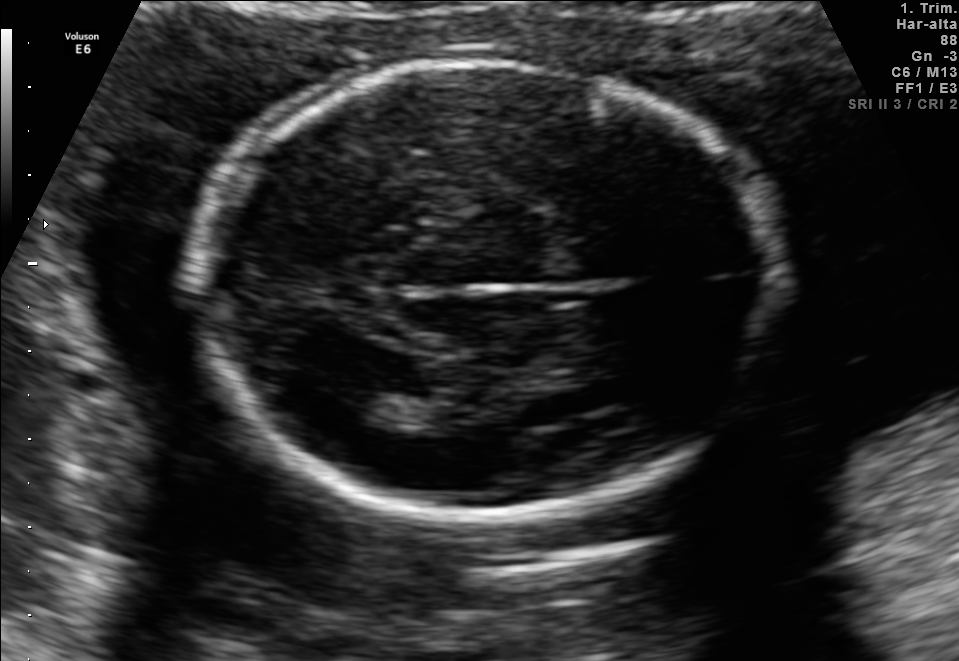
Fetal brain, trans-thalamic plane. Locate the fetal head.

Head: [196,63,779,518]